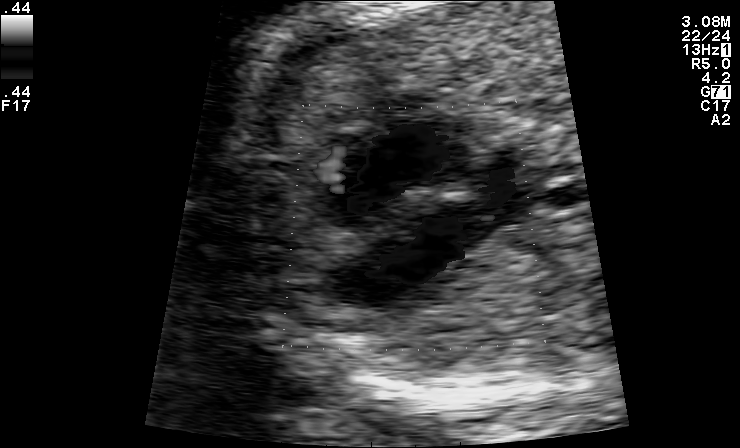
Which standard ultrasound plane is shown: fetal abdomen, fetal brain, fetal femur, fetal thorax, maternal cervix, or other? If it's fetal brain and one of the three standard brain planes (trans-thalamic, trans-cerebellum, trans-ventricular), name which.

Other